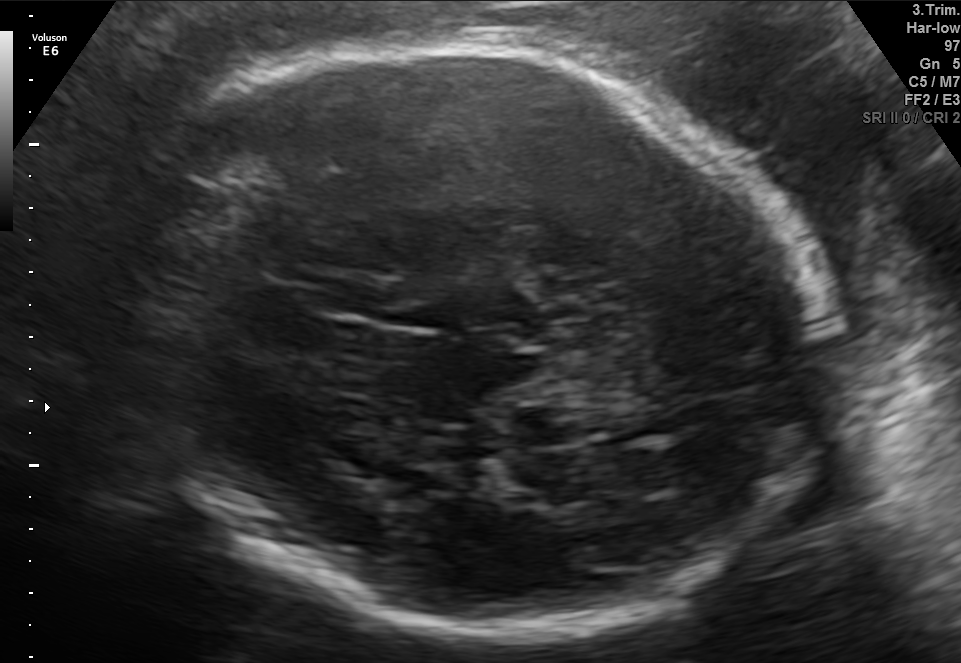
In this fetal brain, trans-thalamic plane, give bounding boxes for the head outline, cavum septum pellucidum (CSP), and lateral ventricle (LV), where visible.

Head: [121,40,832,635]